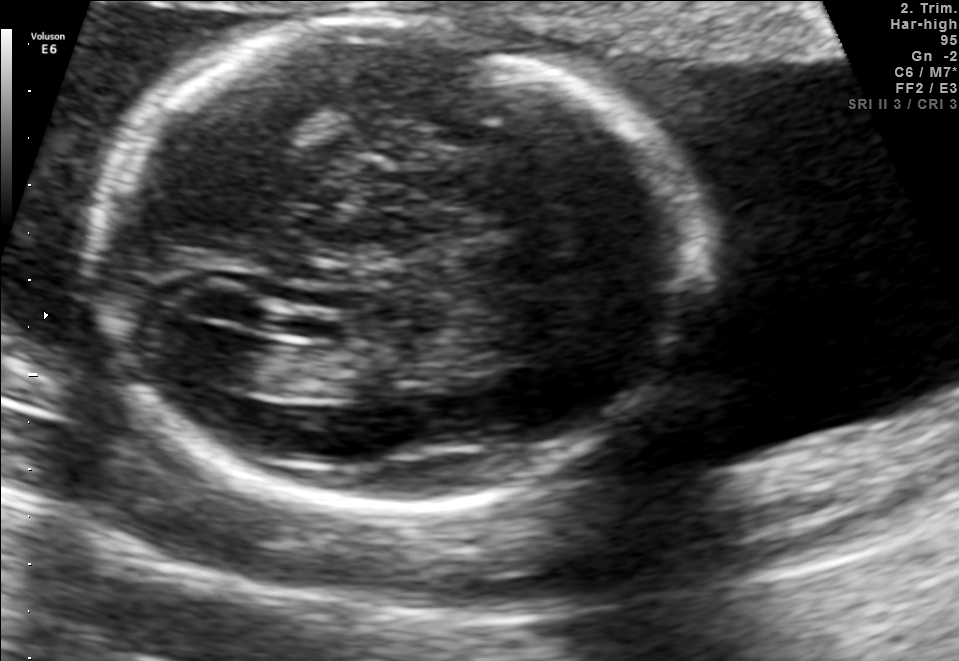
Fetal brain, trans-ventricular plane. Where is the lateral ventricle?

Lateral ventricle bounding box: [188,323,279,393]